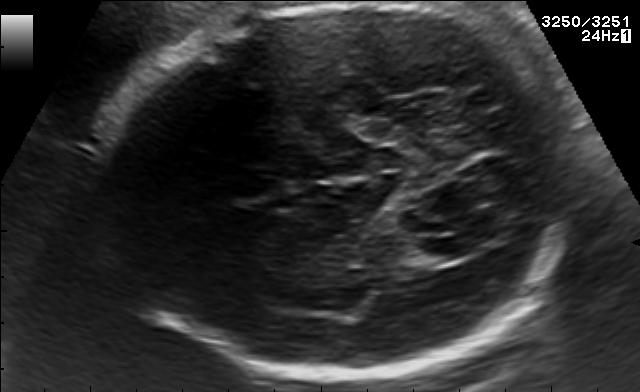
Fetal brain, trans-thalamic plane. Give [x1,y1,x2,y2] bounding boxes for each visible structure among: fetal head, CSP, LV.

Head: [109,3,573,381]
Lateral ventricle: [405,226,481,274]